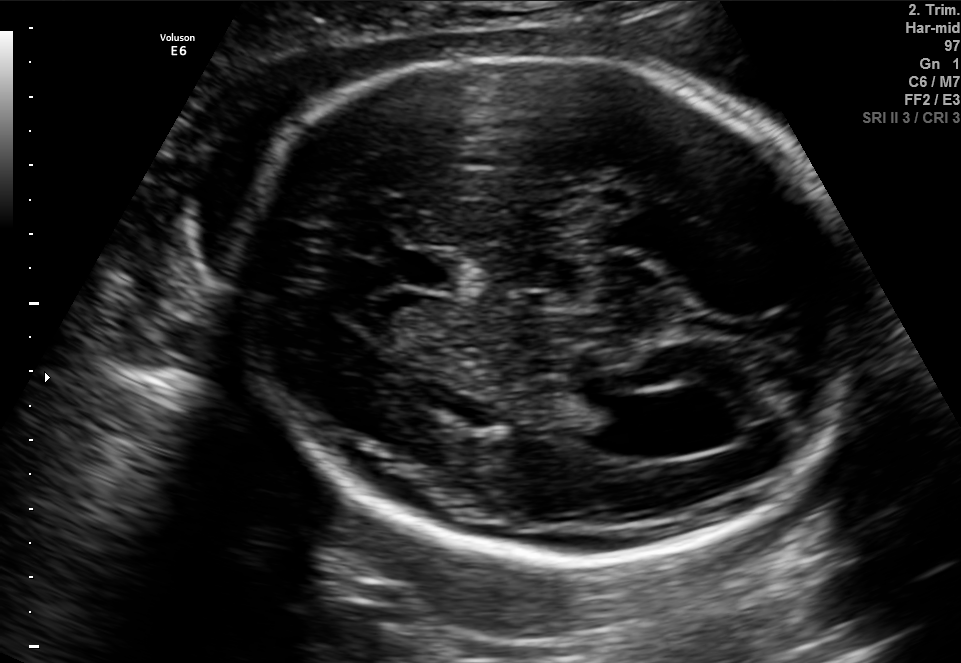
In this fetal brain, trans-ventricular plane, give the bounding box of the fetal head.

[221,53,870,564]